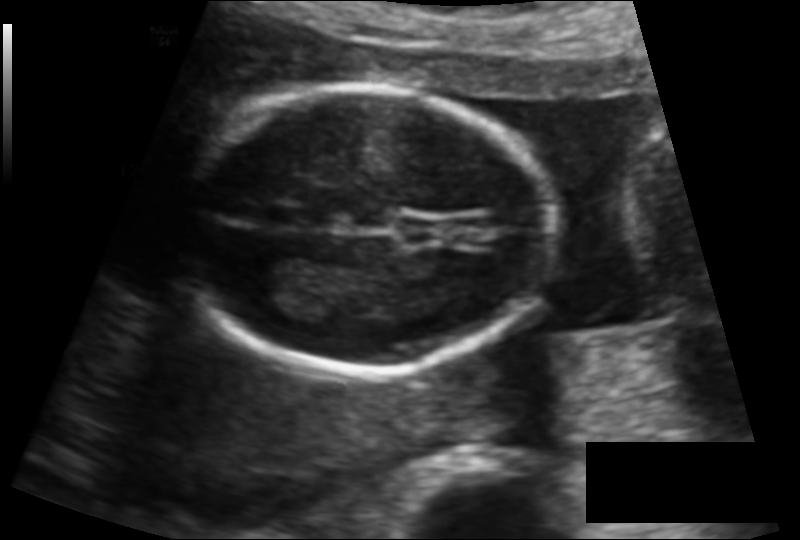
In this fetal head ultrasound, give bounding boxes for the head outline, cavum septum pellucidum (CSP), and lateral ventricle (LV), where visible. Image width: 93.2 mm.

Head: [176,87,551,372]